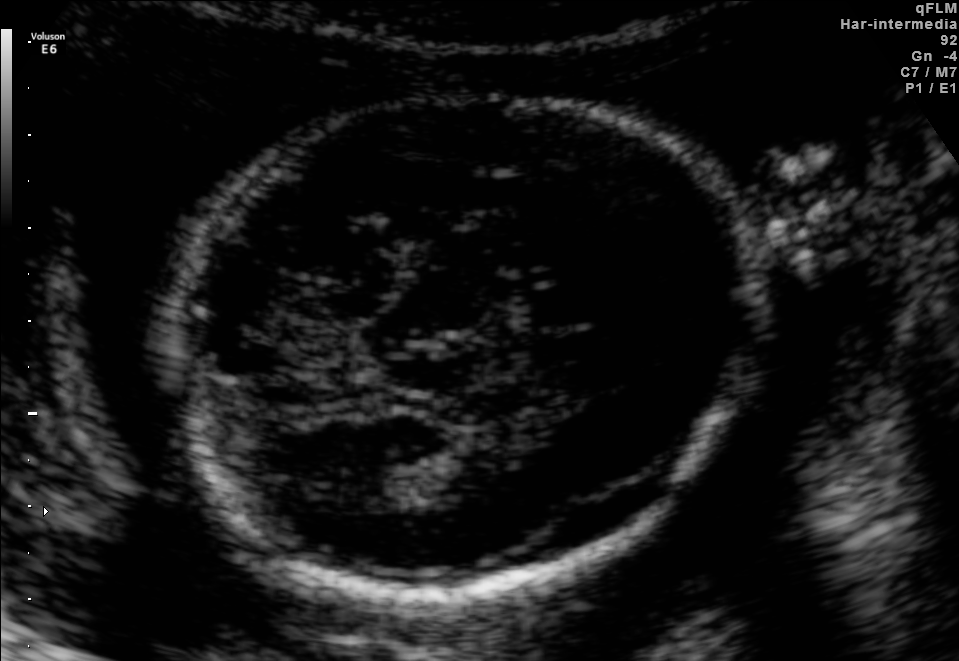
In this fetal brain, trans-thalamic plane, give bounding boxes for the head outline, cavum septum pellucidum (CSP), and lateral ventricle (LV), where visible.

Head: [167,92,752,593]
Lateral ventricle: [331,464,404,514]